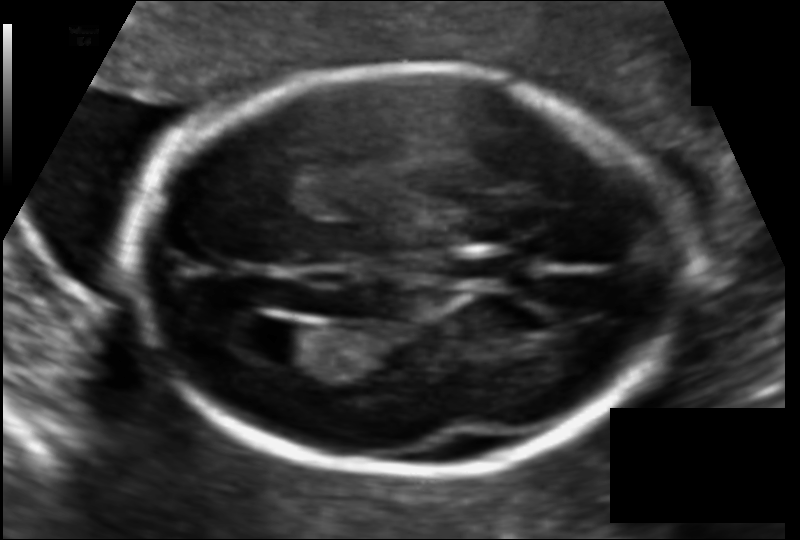
In this fetal head ultrasound, give the bounding box of the fetal head. Image width: 89.2 mm.

[131,65,676,471]